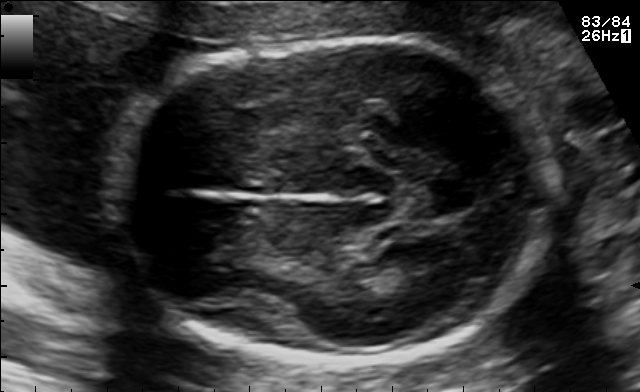
Fetal brain, trans-thalamic plane. Locate the fetal head.

Head: [113,39,559,361]